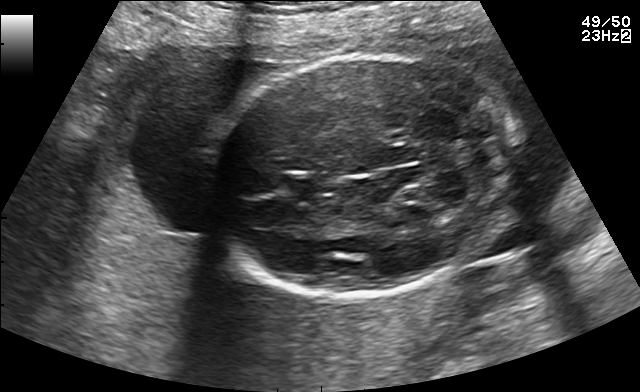
Fetal brain, trans-cerebellum plane. Locate the fetal head.

Head: [208,53,517,295]